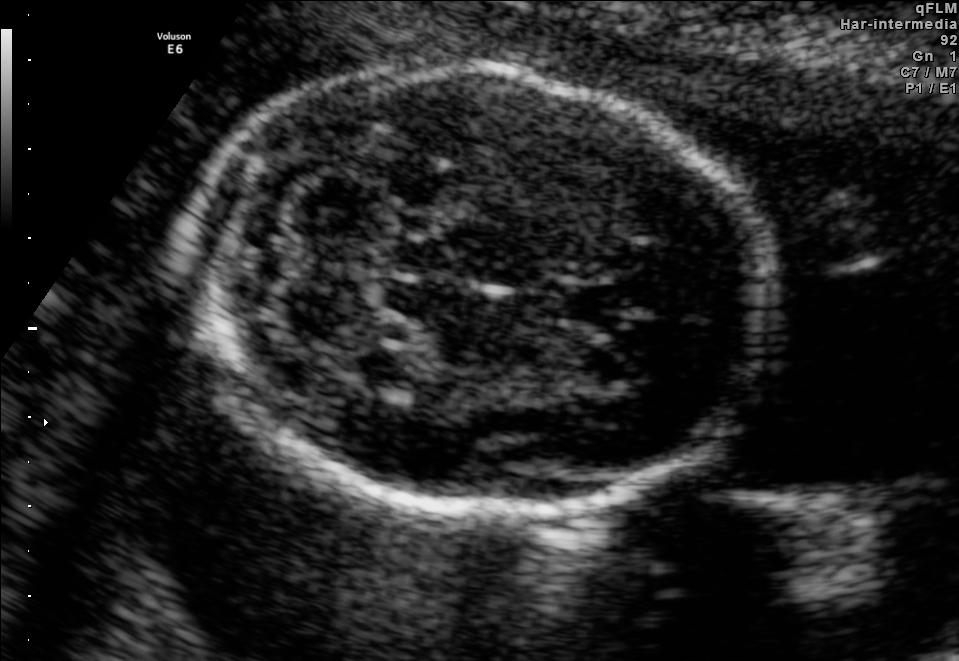
In this fetal brain, trans-cerebellum plane, give the bounding box of the fetal head.

[191,65,772,512]